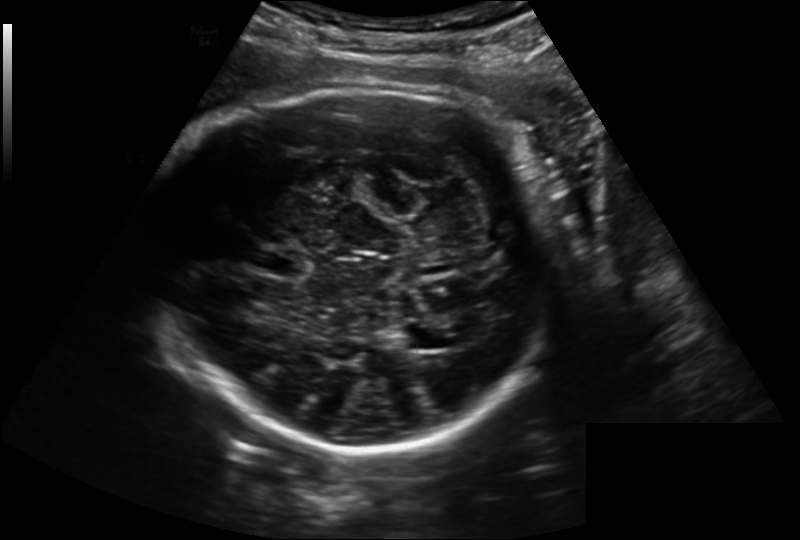
Estimate the fetal head circumference from this 2D ultrasound.

Head circumference: 281.3 mm (image width 177.2 mm).